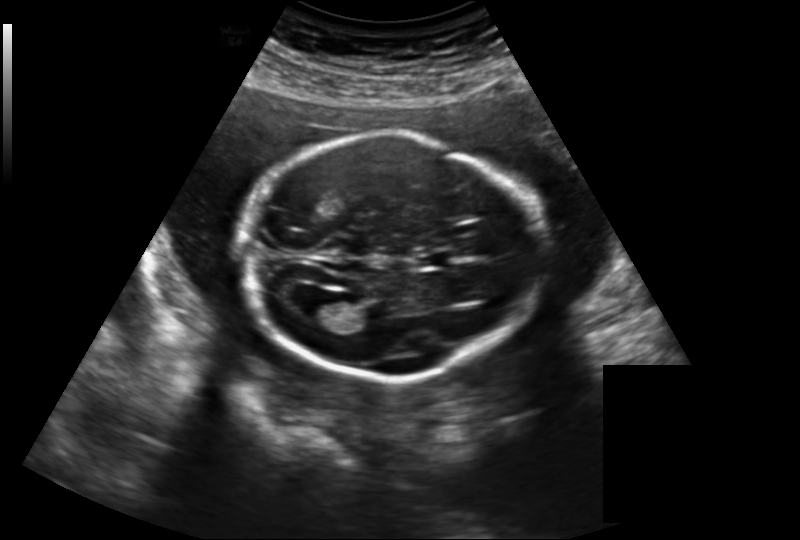
In this fetal head ultrasound, give the bounding box of the lateral ventricle. Image width: 175.2 mm.

[300,286,352,330]